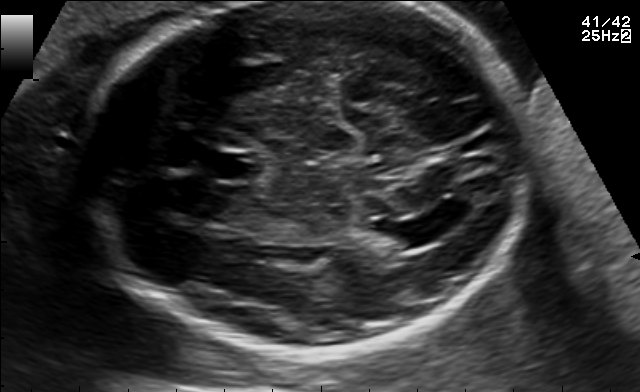
In this fetal brain, trans-ventricular plane, give the bounding box of the cavum septum pellucidum.

[197,150,263,183]